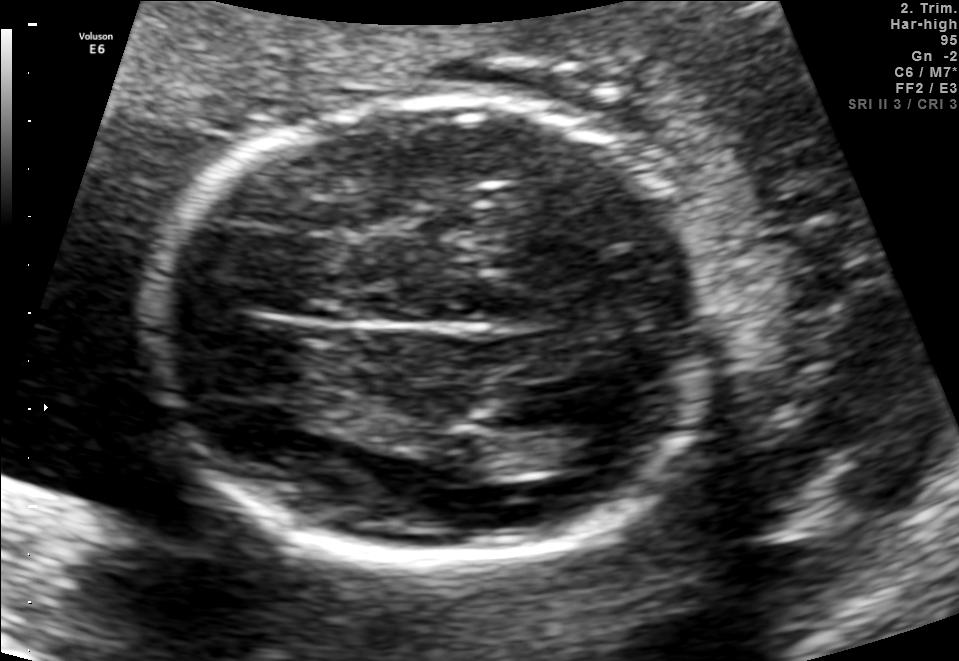
Fetal brain, trans-thalamic plane. Give [x1,y1,x2,y2] bounding boxes for each visible structure among: fetal head, CSP, LV.

Head: [152,97,711,560]
Lateral ventricle: [539,421,636,477]